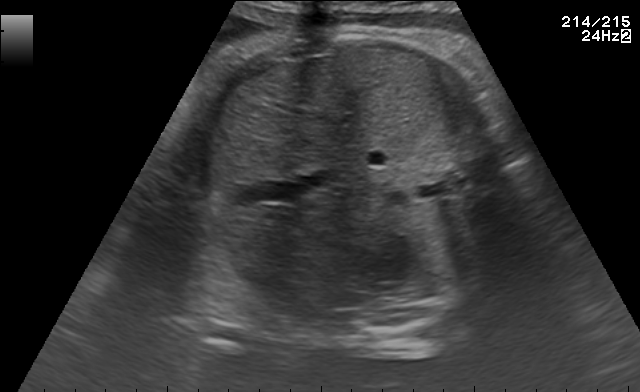
Classify this ultrasound image as one of these — fetal abdomen, fetal brain, fetal femur, fetal thorax, maternal cervix, or other. If it's fetal brain and one of the three standard brain planes (trans-thalamic, trans-cerebellum, trans-ventricular), name which.

Fetal abdomen